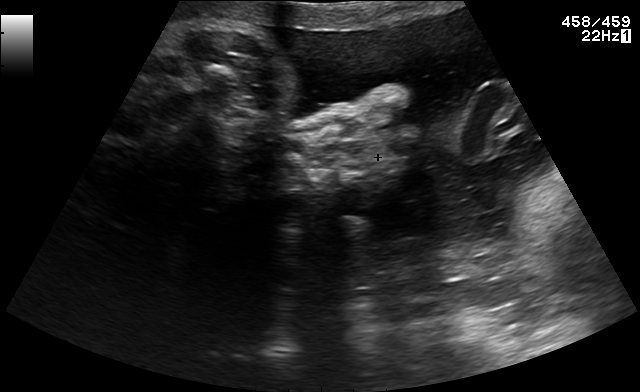
Classify this ultrasound image as one of these — fetal abdomen, fetal brain, fetal femur, fetal thorax, maternal cervix, or other. If it's fetal brain and one of the three standard brain planes (trans-thalamic, trans-cerebellum, trans-ventricular), name which.

Other